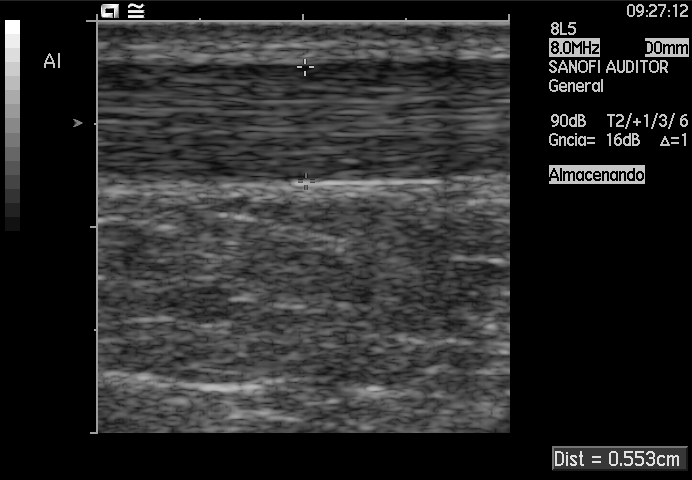
Identify the standard plane in this ultrasound image: fetal abdomen, fetal brain, fetal femur, fetal thorax, maternal cervix, or other. If it's fetal brain and one of the three standard brain planes (trans-thalamic, trans-cerebellum, trans-ventricular), name which.

Other